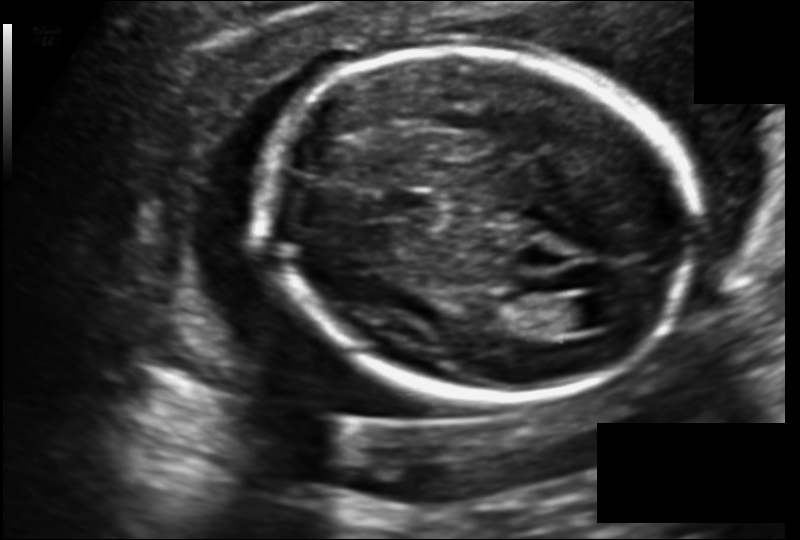
From this fetal ultrasound, estimate the head circumference (image width 111.6 mm).

Head circumference: 176.6 mm.